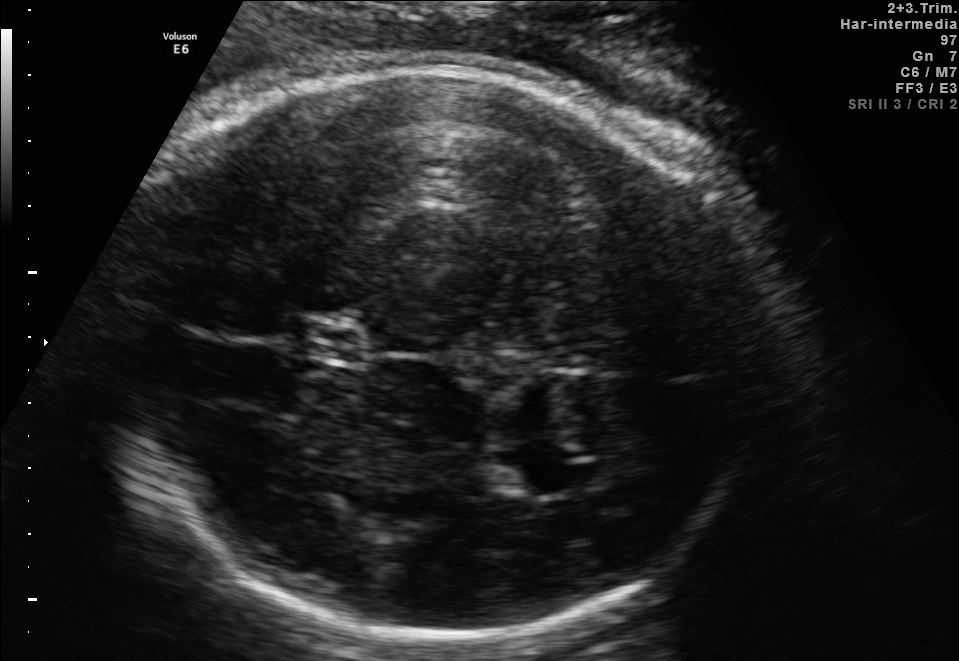
Fetal brain, trans-thalamic plane. Locate the fetal head and, if visible, the cavum septum pellucidum (CSP) and lateral ventricle (LV). Give bounding boxes as [x1,y1,x2,y2].

Head: [96,67,769,634]
CSP: [290,317,364,363]
Lateral ventricle: [490,445,568,502]